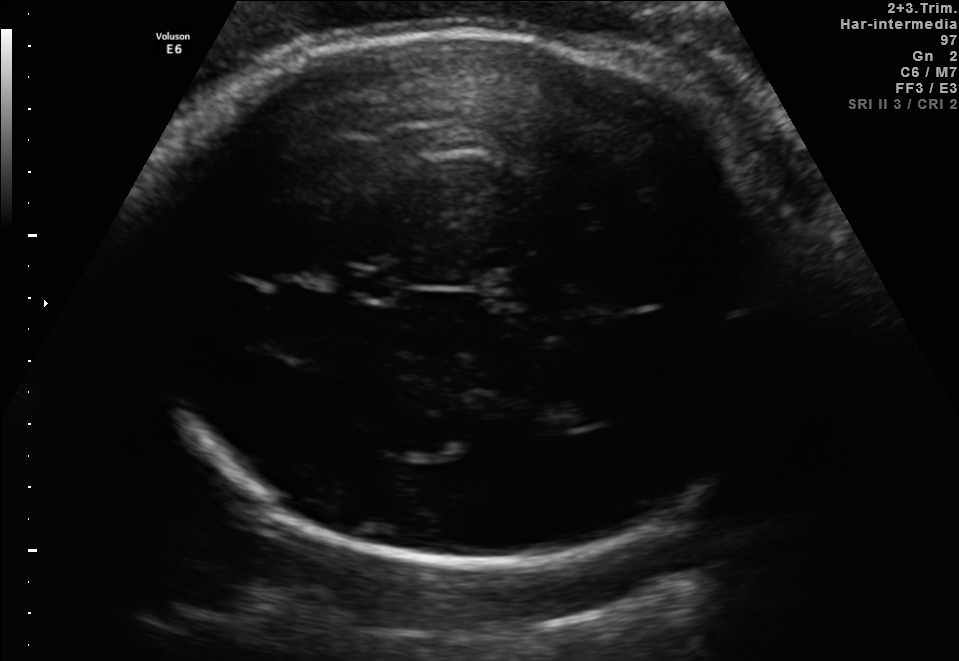
Classify this ultrasound image as one of these — fetal abdomen, fetal brain, fetal femur, fetal thorax, maternal cervix, or other. If it's fetal brain and one of the three standard brain planes (trans-thalamic, trans-cerebellum, trans-ventricular), name which.

Fetal brain (trans-thalamic plane)